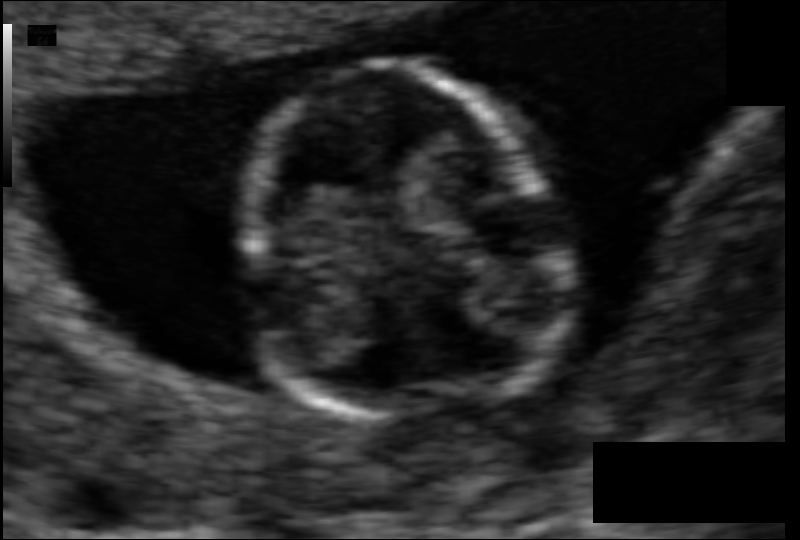
Measure the fetal head circumference shown in this ultrasound image. Image width: 49.5 mm.

Head circumference: 72.0 mm.